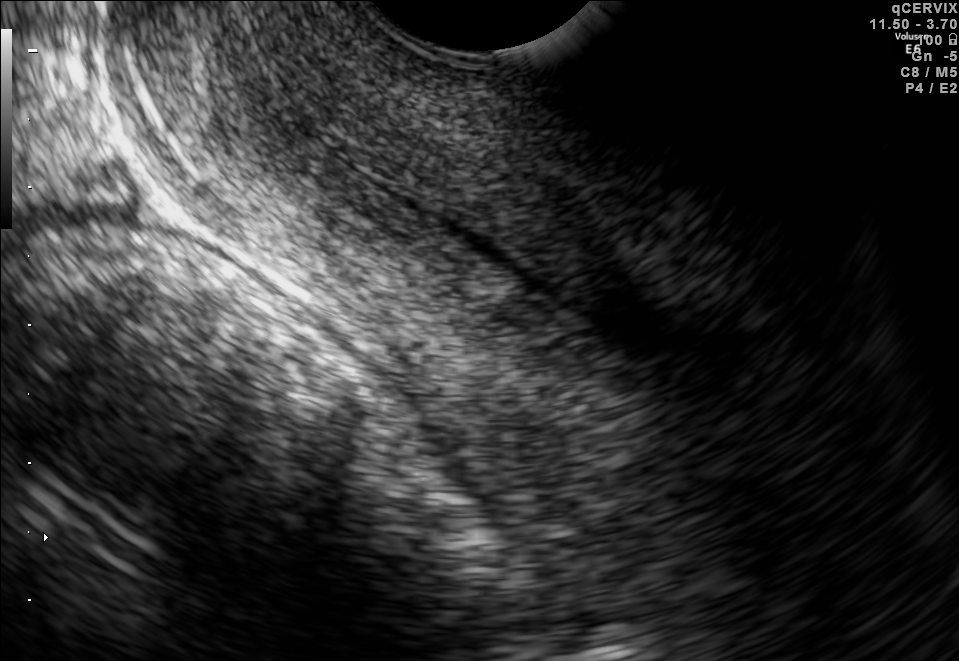
This is a 2D ultrasound frame. Does it show fetal abdomen, fetal brain, fetal femur, fetal thorax, maternal cervix, or other? If it's fetal brain and one of the three standard brain planes (trans-thalamic, trans-cerebellum, trans-ventricular), name which.

Maternal cervix